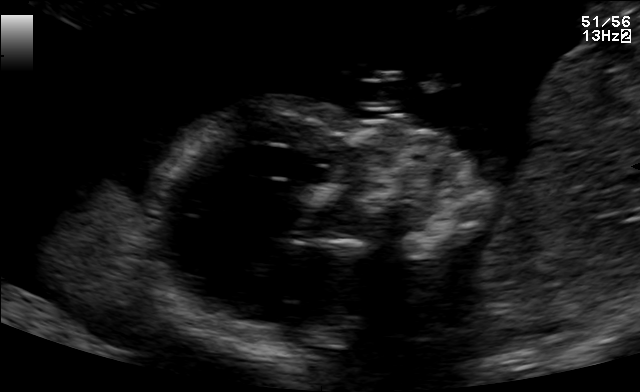
Which standard ultrasound plane is shown: fetal abdomen, fetal brain, fetal femur, fetal thorax, maternal cervix, or other? If it's fetal brain and one of the three standard brain planes (trans-thalamic, trans-cerebellum, trans-ventricular), name which.

Other